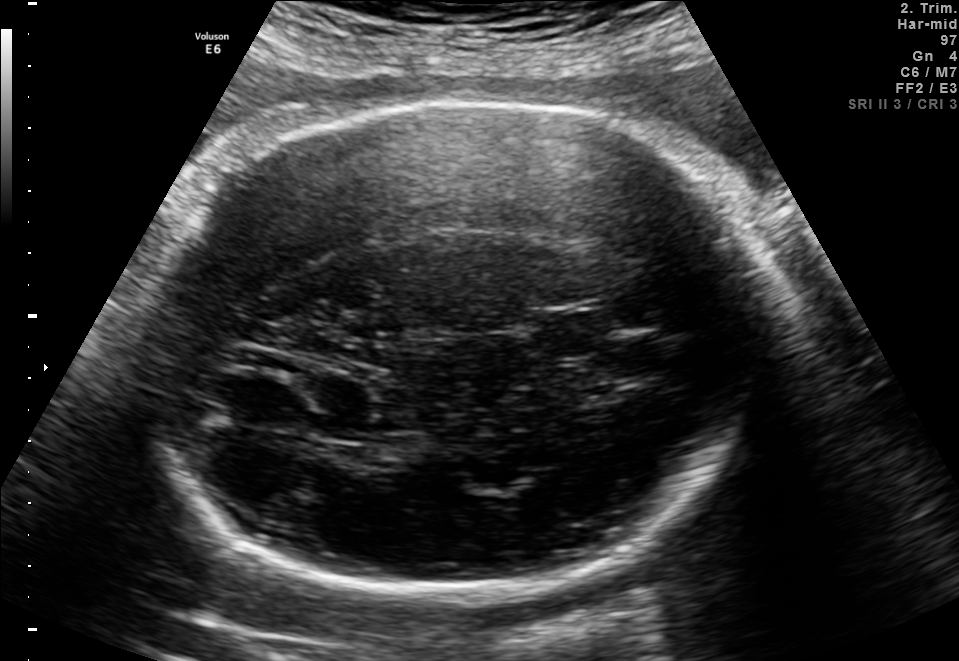
In this fetal brain, trans-thalamic plane, give bounding boxes for the head outline, cavum septum pellucidum (CSP), and lateral ventricle (LV), where visible.

Head: [136,99,769,606]
CSP: [533,309,610,359]